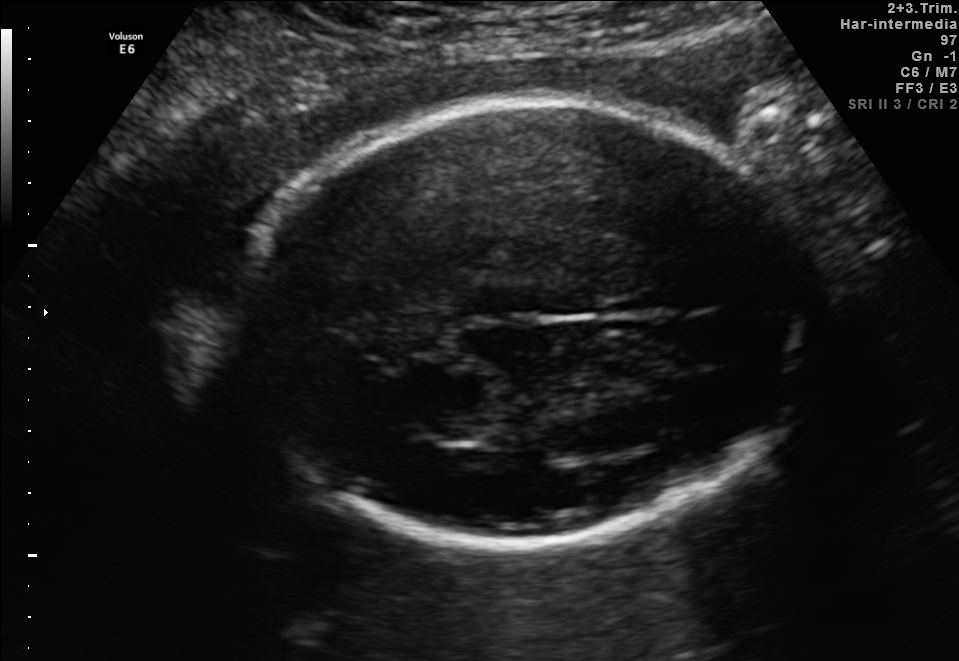
In this fetal brain, trans-thalamic plane, give bounding boxes for the head outline, cavum septum pellucidum (CSP), and lateral ventricle (LV), where visible.

Head: [222,102,833,547]